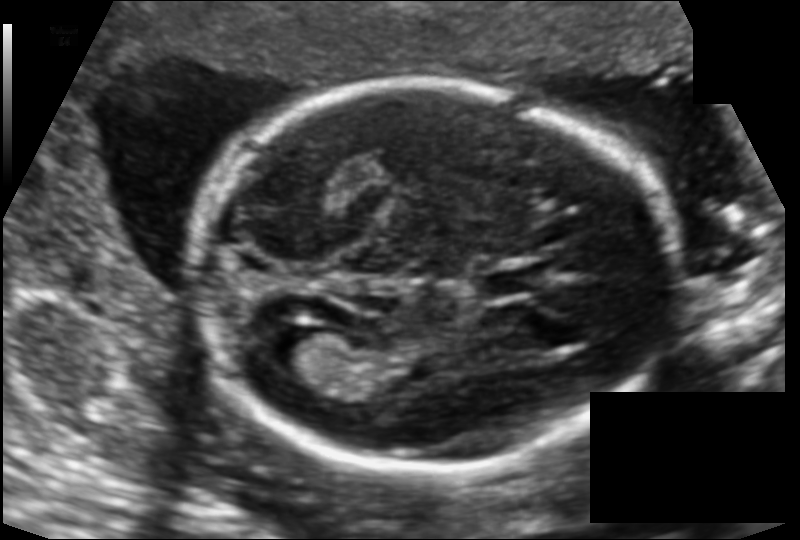
From this fetal ultrasound, estimate the head circumference (image width 98.8 mm).

Head circumference: 175.3 mm.